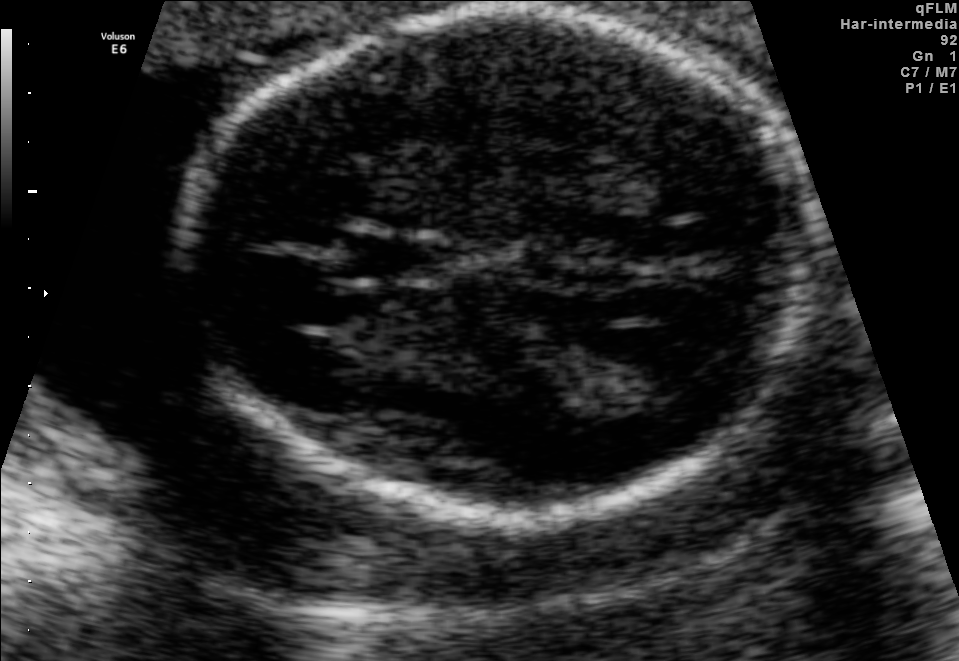
Fetal brain, trans-thalamic plane. Locate the cavum septum pellucidum.

CSP: [344,235,437,280]